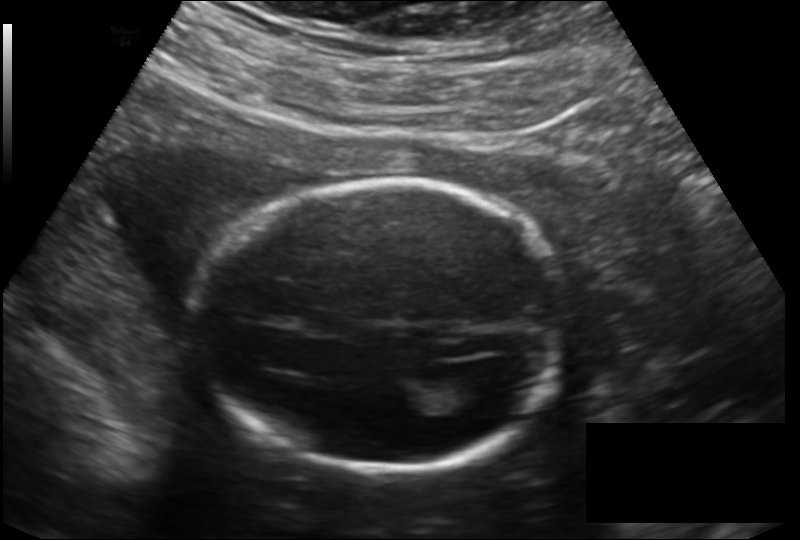
Fetal head ultrasound. Image width: 133.1 mm. Give [x1,y1,x2,y2] bounding boxes for each visible structure among: fetal head, CSP, LV.

Head: [200,181,565,473]
Lateral ventricle: [434,370,502,418]